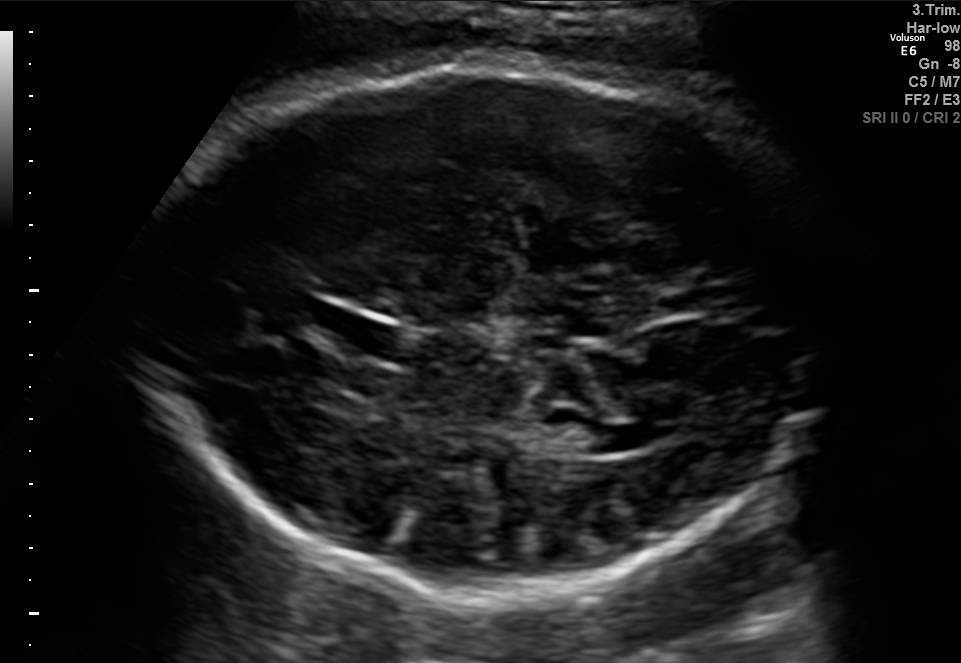
Fetal brain, trans-thalamic plane. Give [x1,y1,x2,y2] bounding boxes for each visible structure among: fetal head, CSP, LV.

Head: [131,70,830,589]
CSP: [328,309,419,369]
Lateral ventricle: [535,420,618,454]